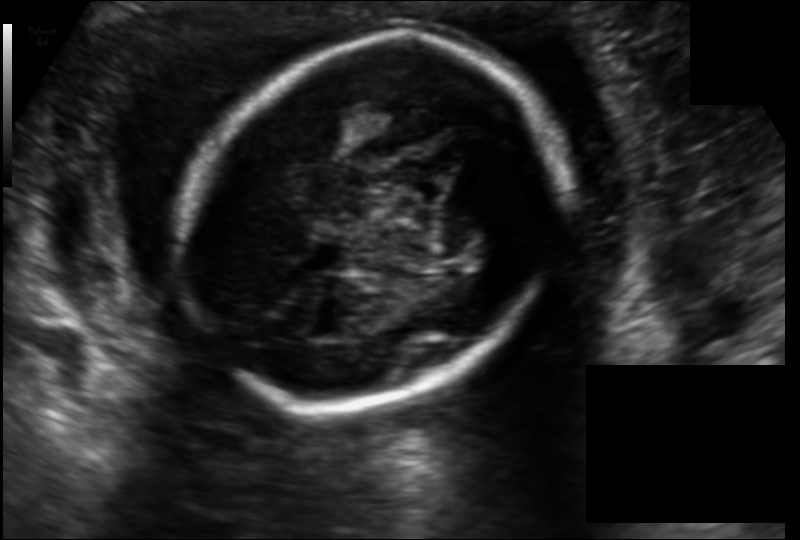
Fetal head ultrasound. Image width: 112.8 mm. Locate the fetal head.

Head: [187,35,560,408]